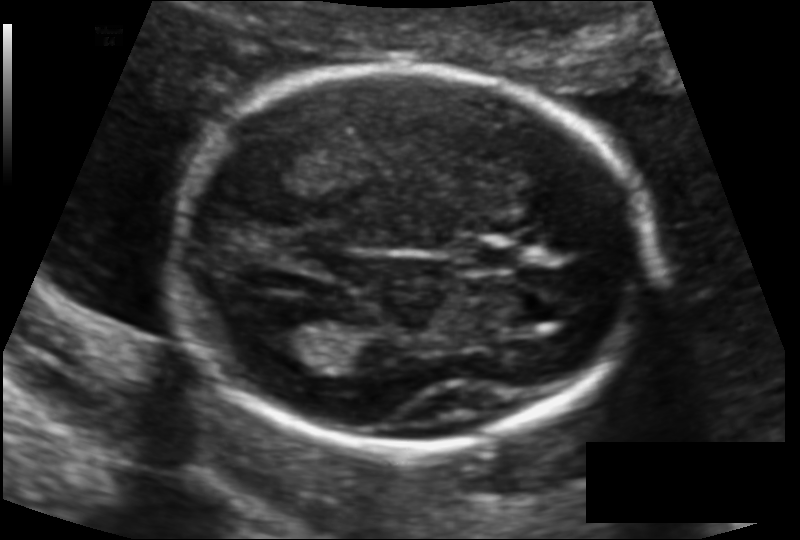
Fetal head ultrasound. Image width: 93.3 mm. Locate the fetal head.

Head: [172,68,652,448]